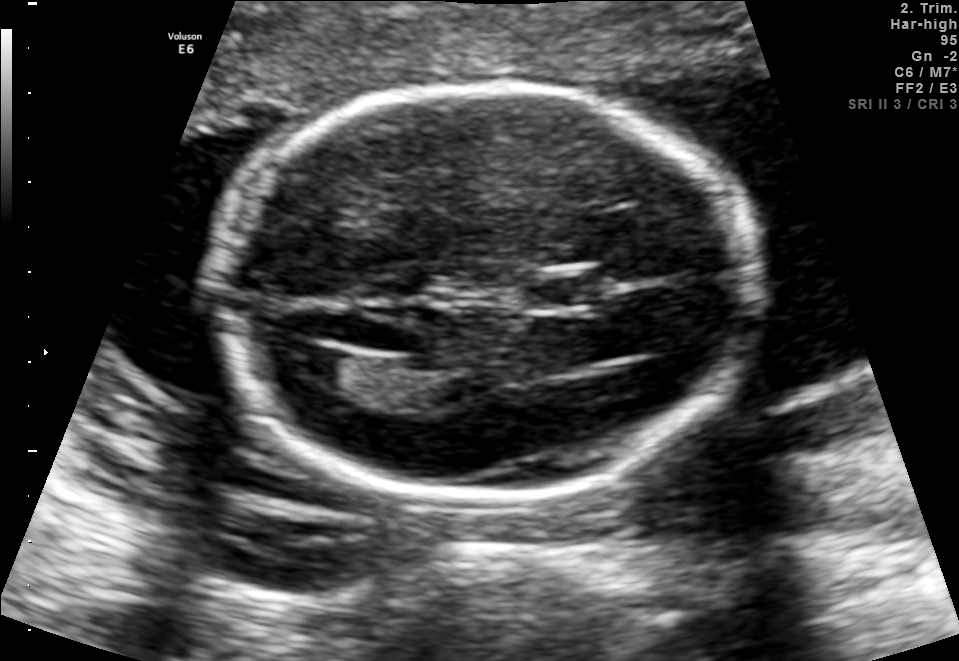
In this fetal brain, trans-ventricular plane, give bounding boxes for the head outline, cavum septum pellucidum (CSP), and lateral ventricle (LV), where visible.

Head: [210,79,769,514]
CSP: [521,274,621,309]
Lateral ventricle: [276,341,358,391]